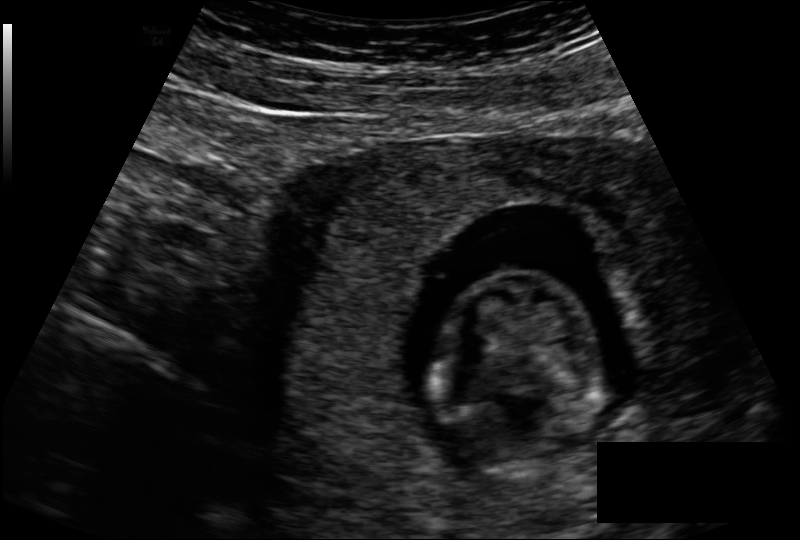
Measure the fetal head circumference shown in this ultrasound image. Image width: 104.8 mm.

Head circumference: 77.6 mm.